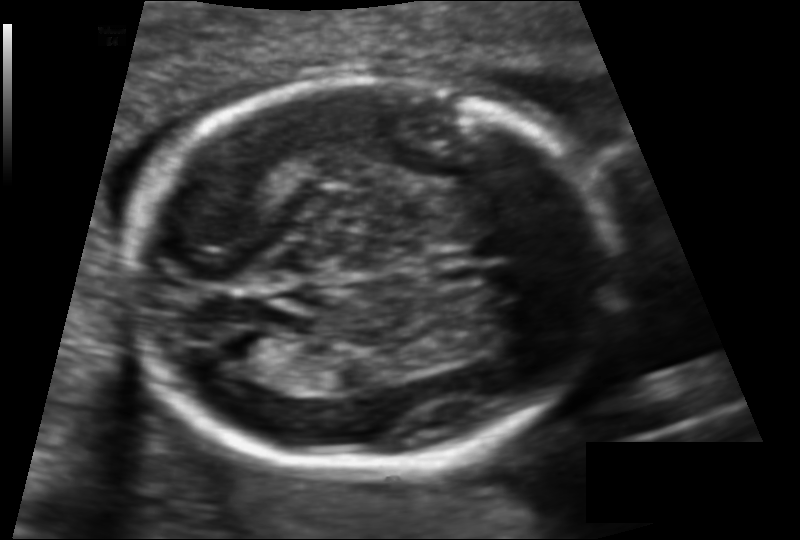
Measure the fetal head circumference shown in this ultrasound image. Image width: 94.9 mm.

Head circumference: 170.4 mm.